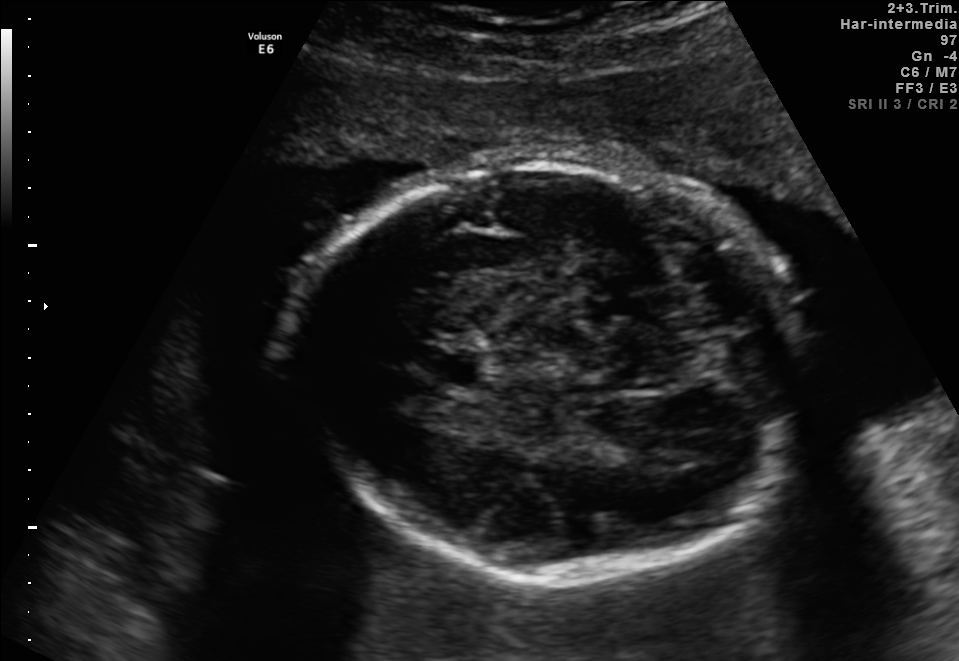
Fetal brain, trans-thalamic plane. Give [x1,y1,x2,y2] bounding boxes for each visible structure among: fetal head, CSP, LV.

Head: [302,159,805,580]
CSP: [412,340,485,390]